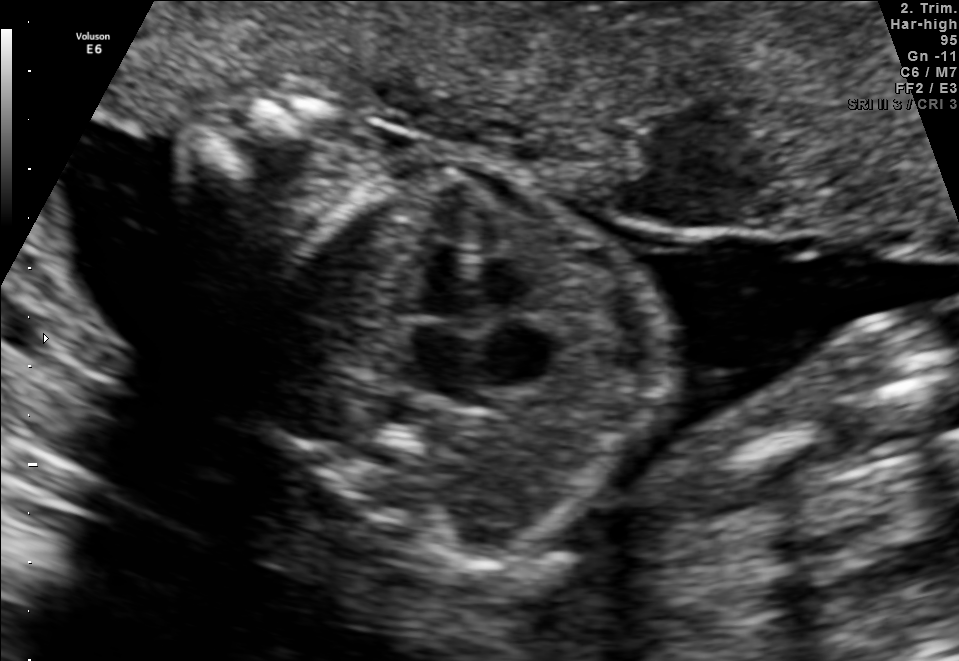
Classify this ultrasound image as one of these — fetal abdomen, fetal brain, fetal femur, fetal thorax, maternal cervix, or other. If it's fetal brain and one of the three standard brain planes (trans-thalamic, trans-cerebellum, trans-ventricular), name which.

Fetal thorax